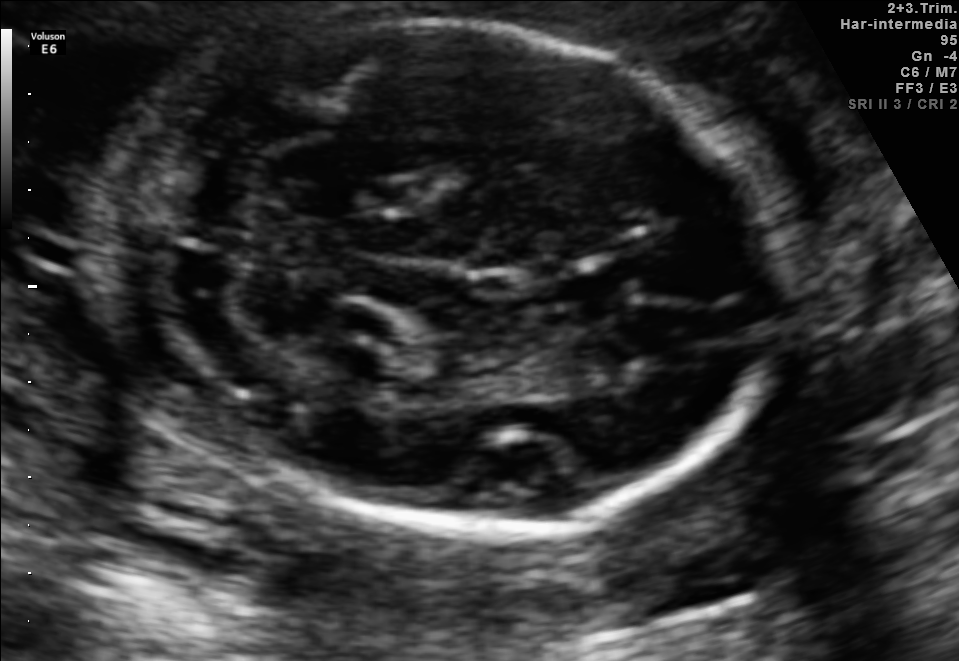
Fetal brain, trans-cerebellum plane. Where is the fetal head?

Head bounding box: [89,19,788,534]